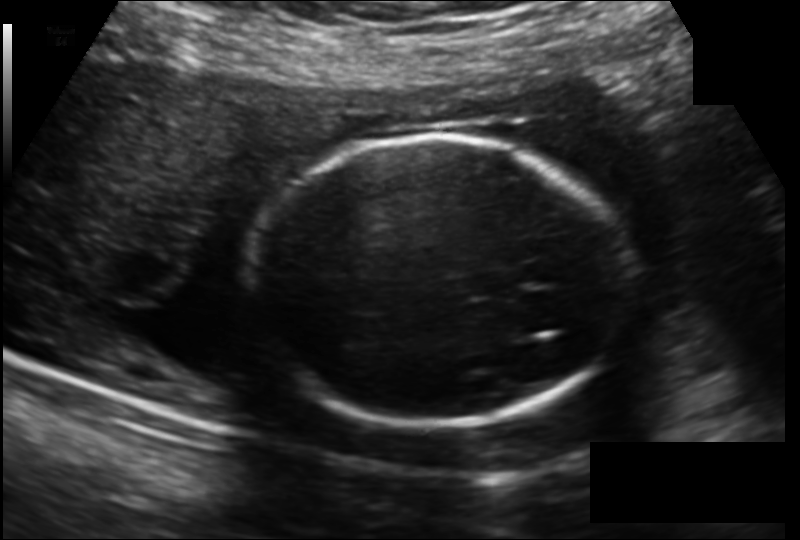
What is the fetal head circumference? Image width is 132.5 mm.

183.1 mm